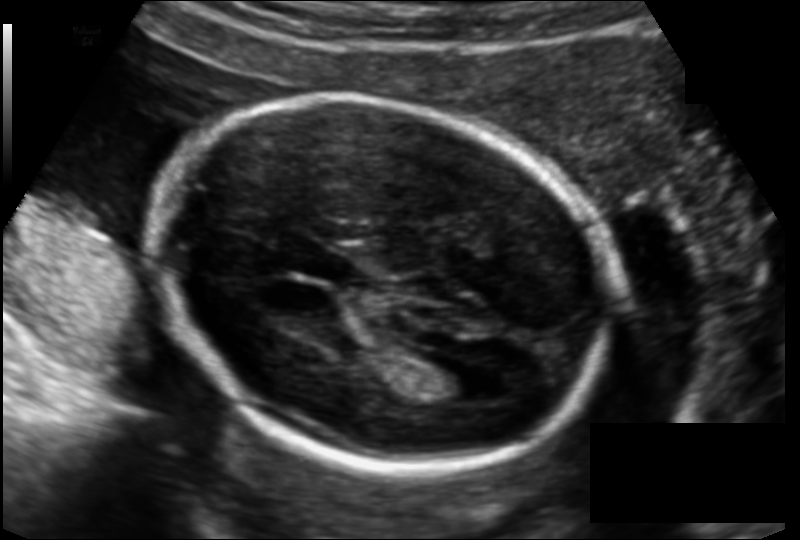
Estimate the fetal head circumference from this 2D ultrasound. Image width: 107.7 mm.

Head circumference: 180.3 mm.